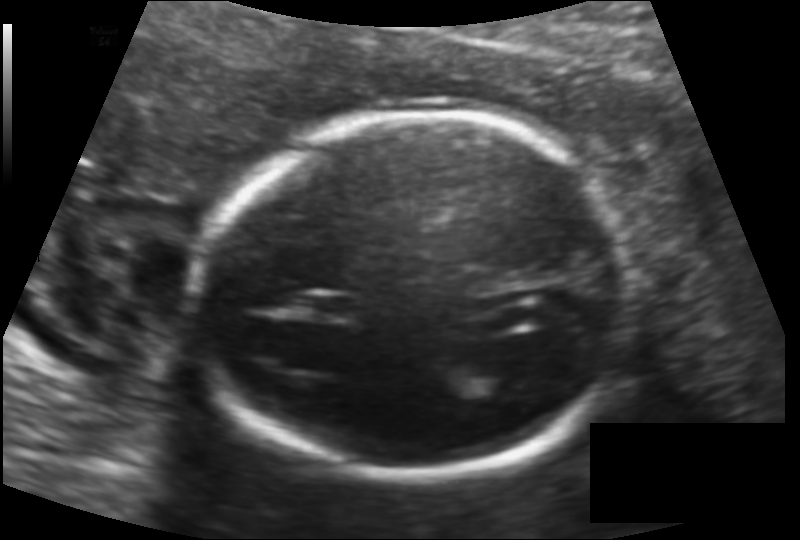
Fetal head ultrasound. Image width: 104.4 mm. Where is the cavum septum pellucidum?

CSP bounding box: [304,292,357,320]